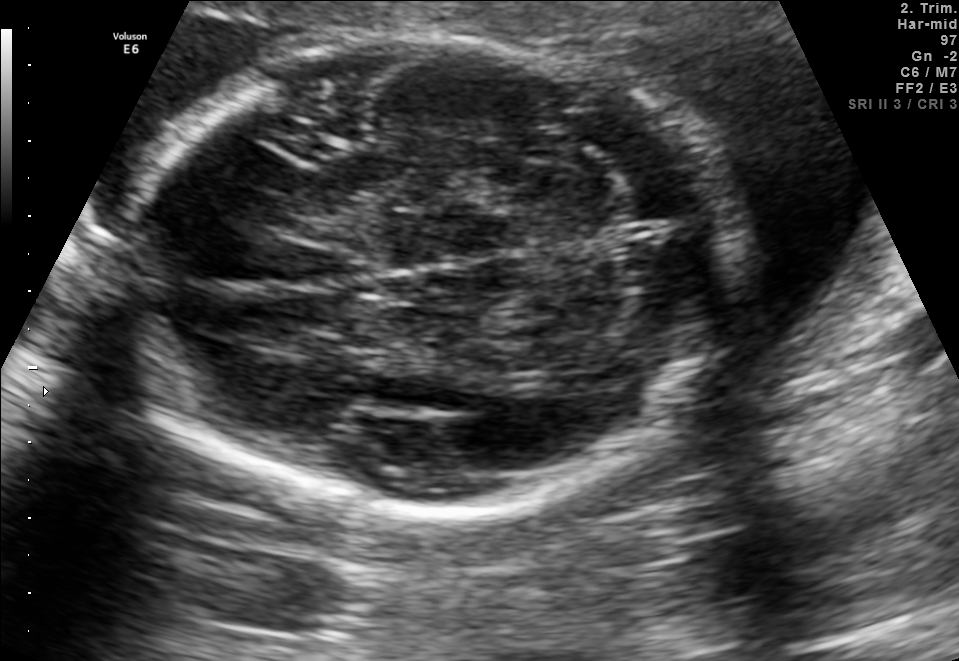
Classify this ultrasound image as one of these — fetal abdomen, fetal brain, fetal femur, fetal thorax, maternal cervix, or other. If it's fetal brain and one of the three standard brain planes (trans-thalamic, trans-cerebellum, trans-ventricular), name which.

Fetal brain (trans-cerebellum plane)